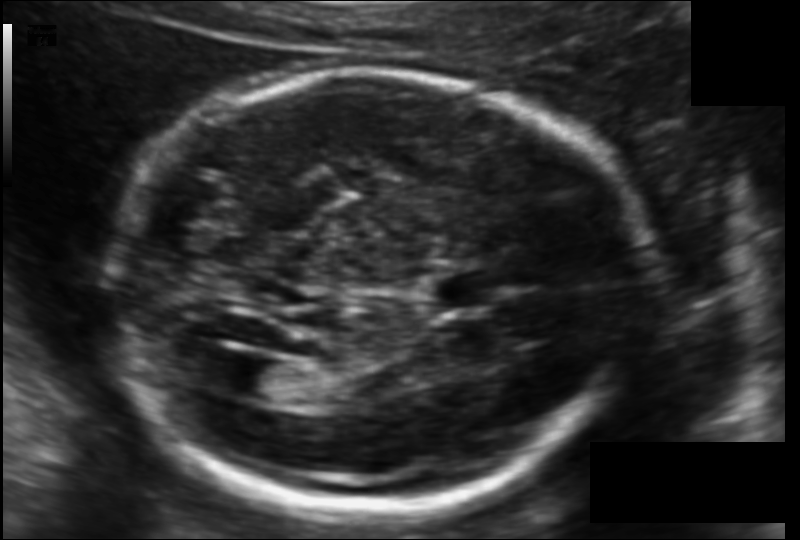
Fetal head ultrasound. Image width: 95.3 mm. Locate the fetal head and, if visible, the cavum septum pellucidum (CSP) and lateral ventricle (LV). Give bounding boxes as [x1,y1,x2,y2].

Head: [104,69,634,510]
CSP: [428,262,504,317]
Lateral ventricle: [221,355,293,402]